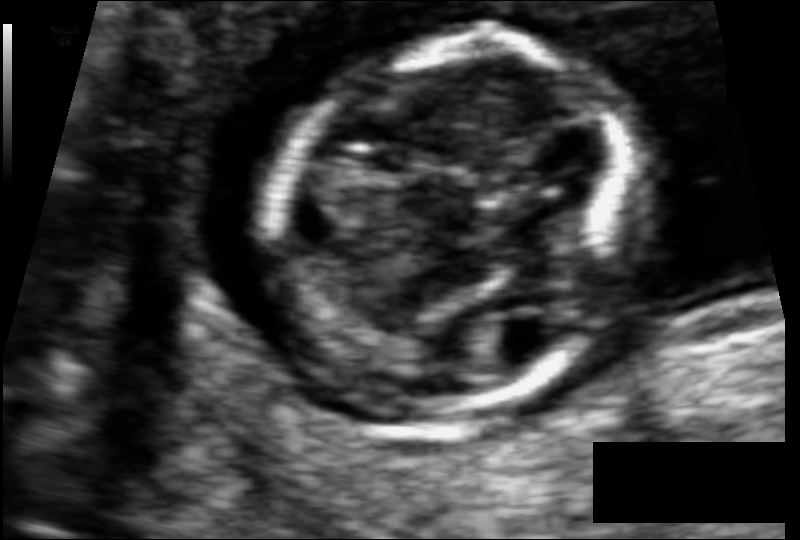
What is the fetal head circumference? Image width is 49.9 mm.

76.2 mm